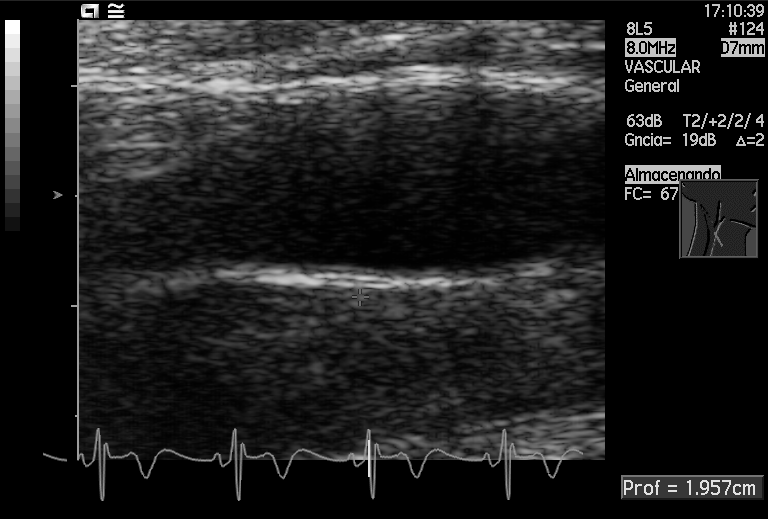
Identify the standard plane in this ultrasound image: fetal abdomen, fetal brain, fetal femur, fetal thorax, maternal cervix, or other. If it's fetal brain and one of the three standard brain planes (trans-thalamic, trans-cerebellum, trans-ventricular), name which.

Other